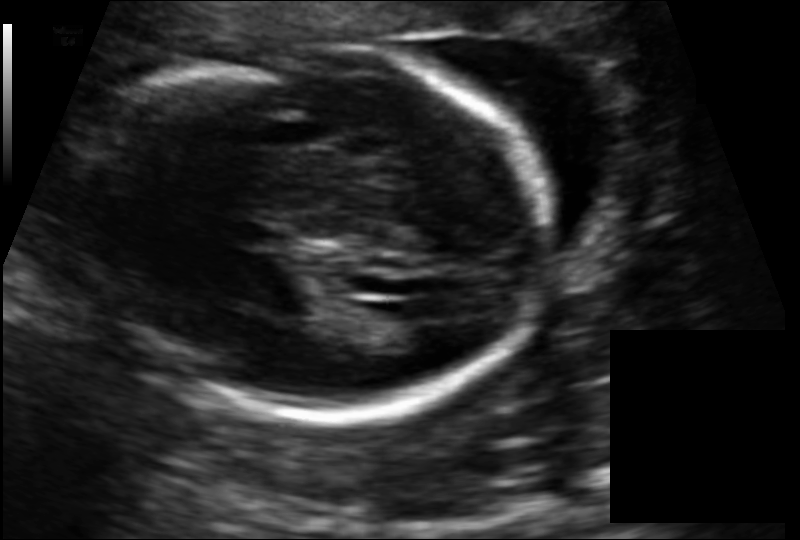
Measure the fetal head circumference shown in this ultrasound image. Image width: 108.7 mm.

Head circumference: 185.5 mm.